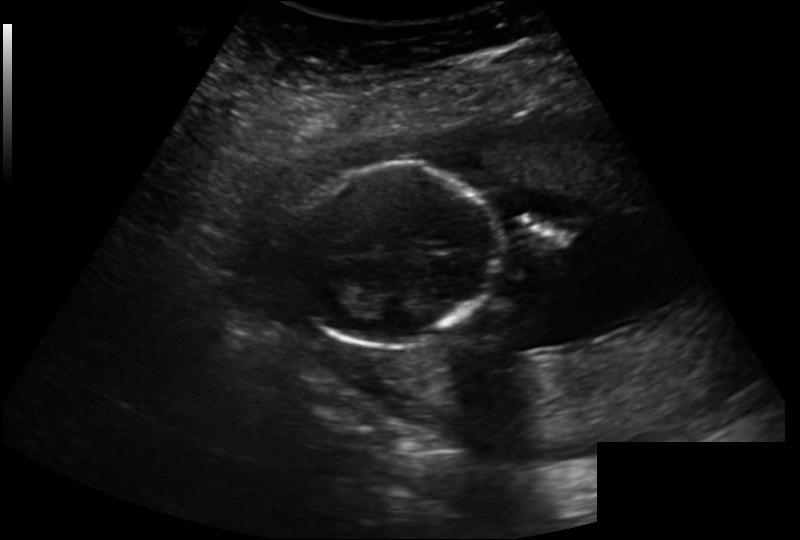
In this fetal head ultrasound, give the bounding box of the fetal head. Image width: 161.6 mm.

[294,162,496,349]